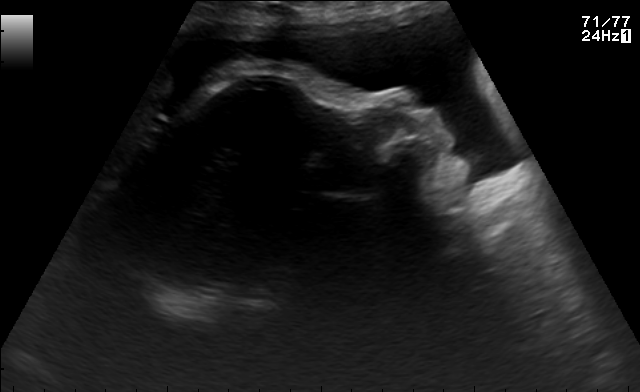
This is a 2D ultrasound frame. Does it show fetal abdomen, fetal brain, fetal femur, fetal thorax, maternal cervix, or other? If it's fetal brain and one of the three standard brain planes (trans-thalamic, trans-cerebellum, trans-ventricular), name which.

Other